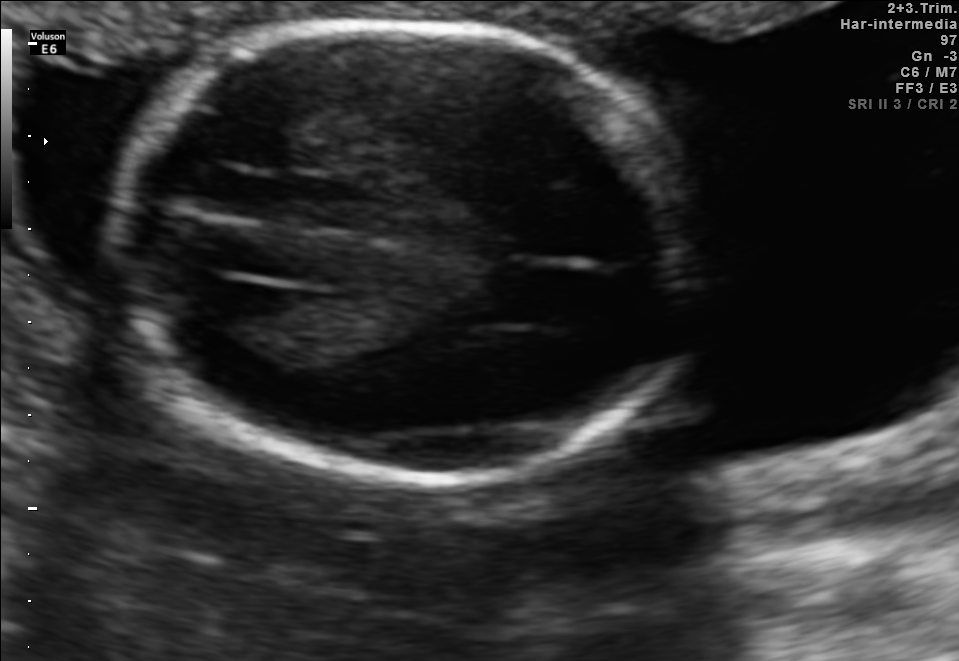
In this fetal brain, trans-thalamic plane, give the bounding box of the fetal head.

[113,22,696,483]